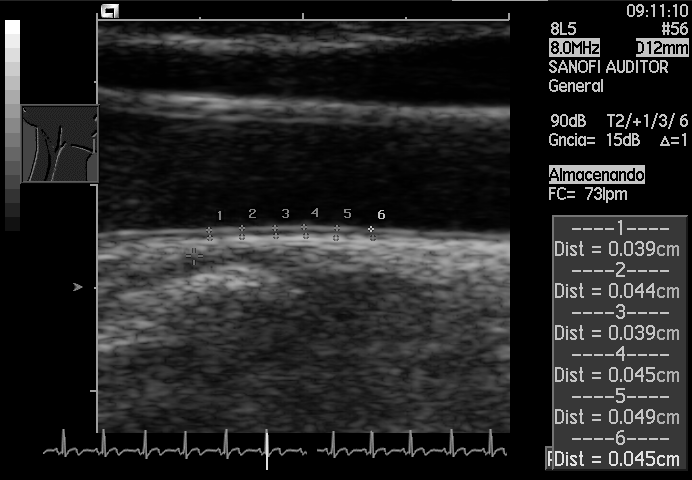
Identify the standard plane in this ultrasound image: fetal abdomen, fetal brain, fetal femur, fetal thorax, maternal cervix, or other. If it's fetal brain and one of the three standard brain planes (trans-thalamic, trans-cerebellum, trans-ventricular), name which.

Other